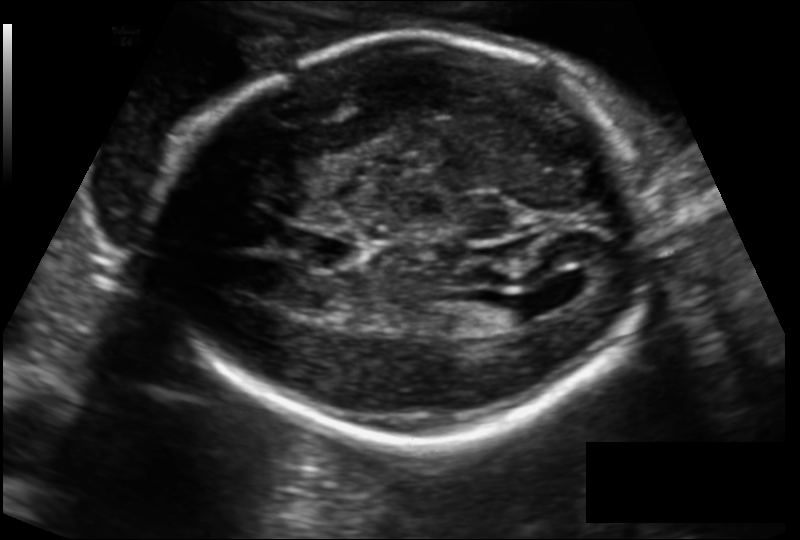
In this fetal head ultrasound, give the bounding box of the lateral ventricle. Image width: 119.5 mm.

[470,292,532,333]